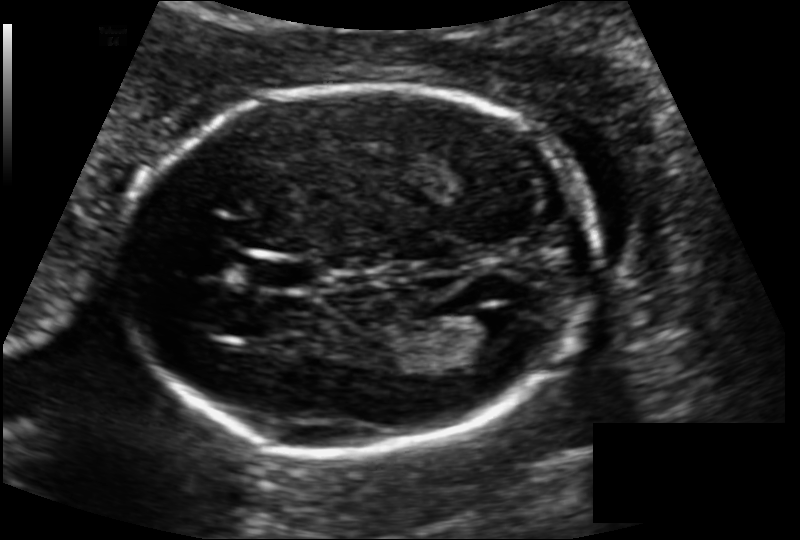
Fetal head ultrasound. Image width: 99.0 mm. Give [x1,y1,x2,y2] bounding boxes for each visible structure among: fetal head, CSP, LV.

Head: [121,87,601,457]
CSP: [246,253,317,295]
Lateral ventricle: [444,314,526,368]